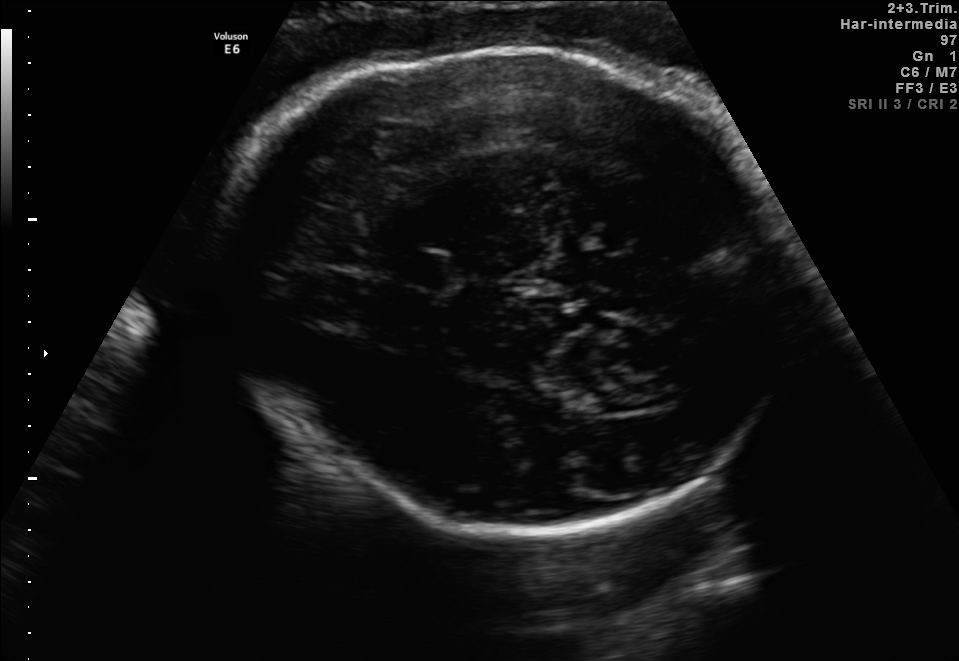
In this fetal brain, trans-thalamic plane, give the bounding box of the cavum septum pellucidum.

[403,252,452,290]